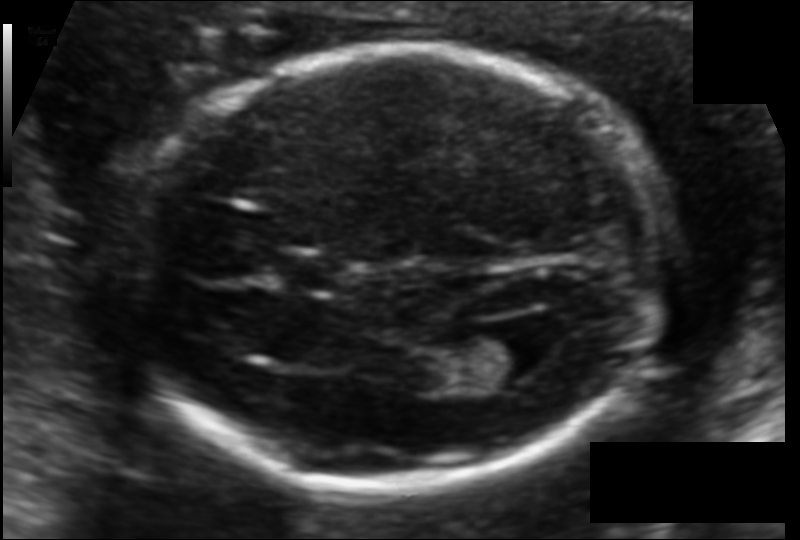
Fetal head ultrasound. Image width: 86.5 mm. Locate the lateral ventricle.

Lateral ventricle: [467,320,558,395]